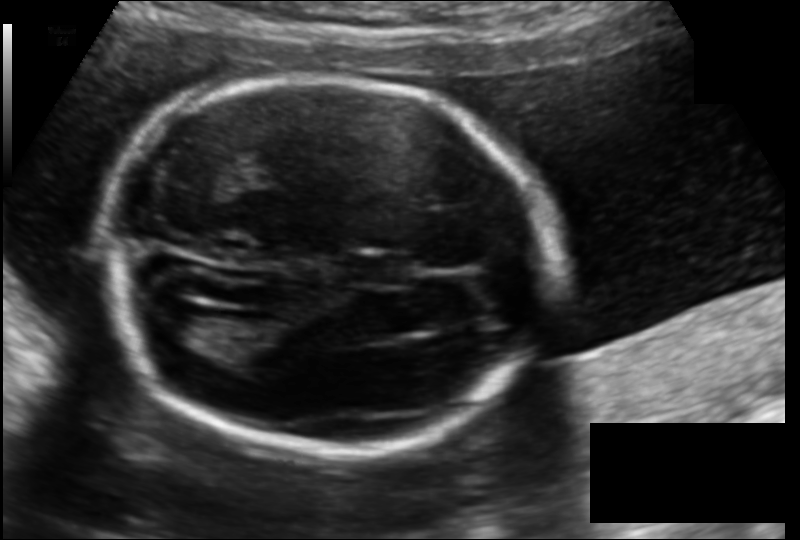
Estimate the fetal head circumference from this 2D ultrasound.

Head circumference: 180.9 mm (image width 107.8 mm).